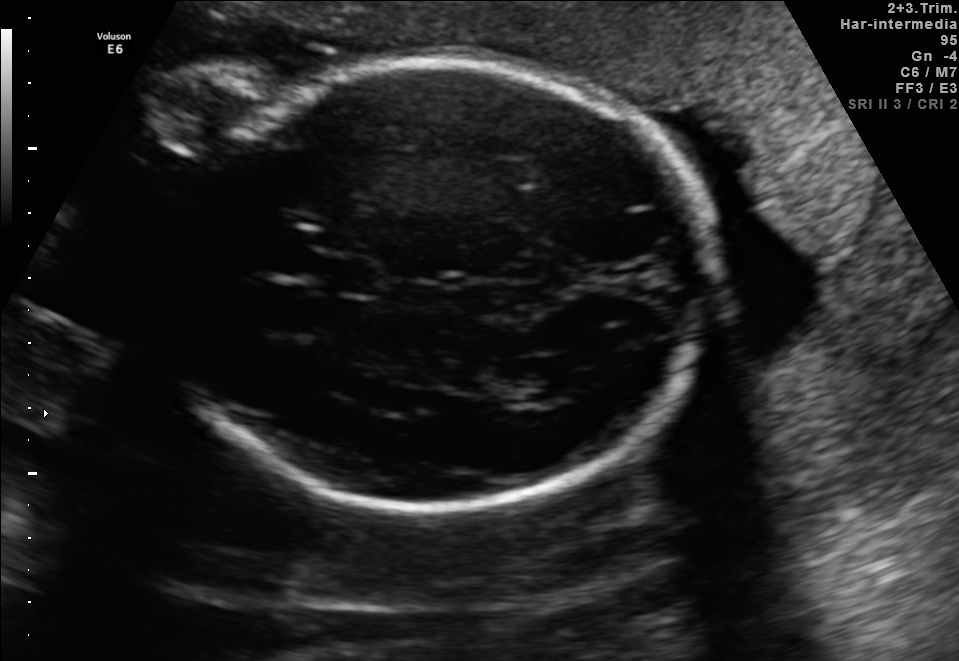
In this fetal brain, trans-ventricular plane, give the bounding box of the fetal head.

[161,55,724,516]